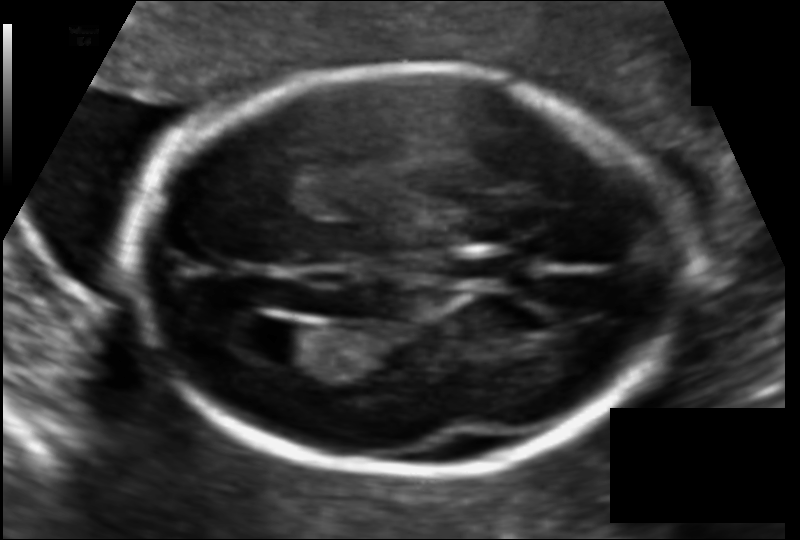
Measure the fetal head circumference shown in this ultrasound image. Image width: 89.2 mm.

Head circumference: 176.2 mm.